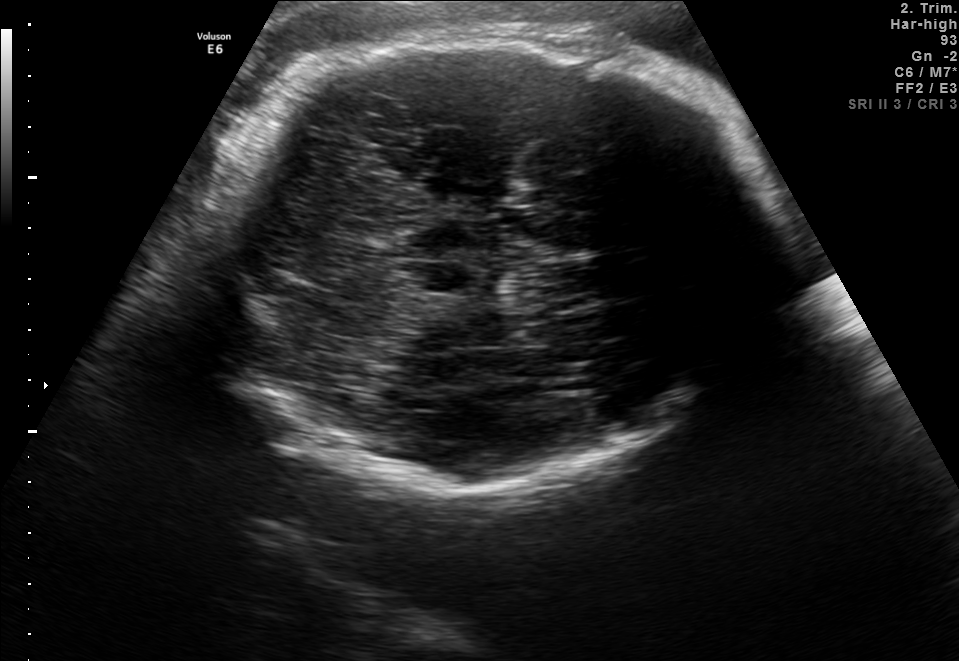
Fetal brain, trans-thalamic plane. Locate the fetal head and, if visible, the cavum septum pellucidum (CSP) and lateral ventricle (LV). Give bounding boxes as [x1,y1,x2,y2].

Head: [206,31,773,490]